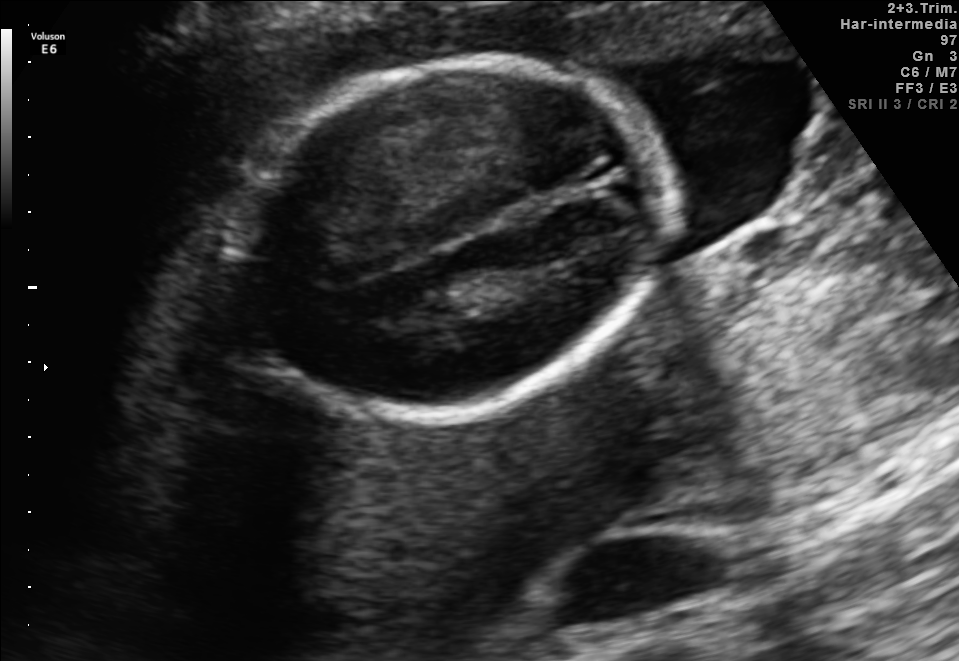
Fetal brain, trans-thalamic plane. Locate the fetal head and, if visible, the cavum septum pellucidum (CSP) and lateral ventricle (LV). Give bounding boxes as [x1,y1,x2,y2].

Head: [231,61,668,414]